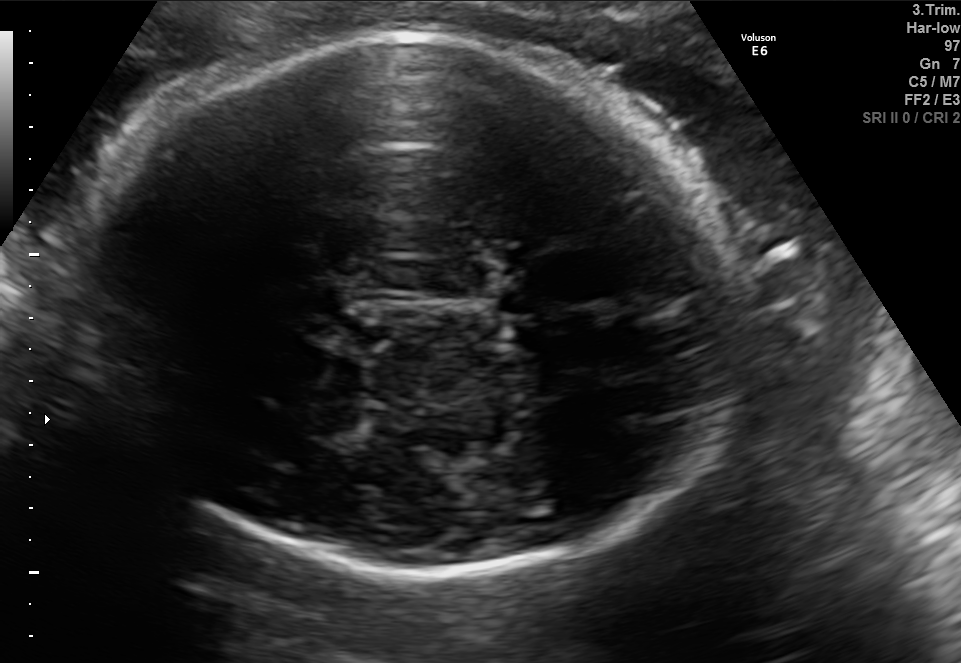
Fetal brain, trans-thalamic plane. Where is the fetal head?

Head bounding box: [80,37,735,578]